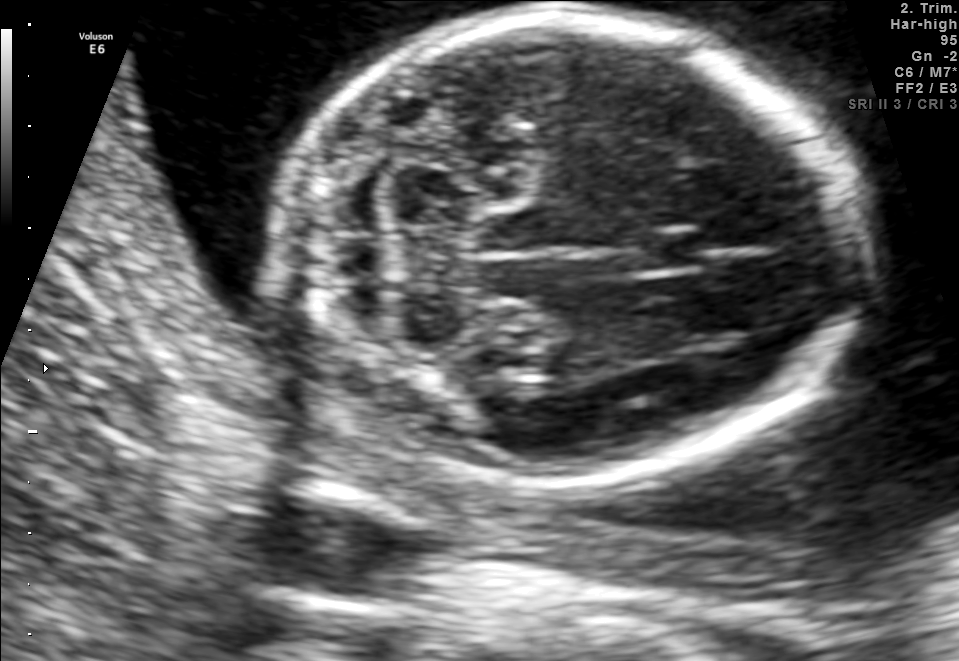
In this fetal brain, trans-cerebellum plane, give the bounding box of the fetal head.

[275,16,856,477]